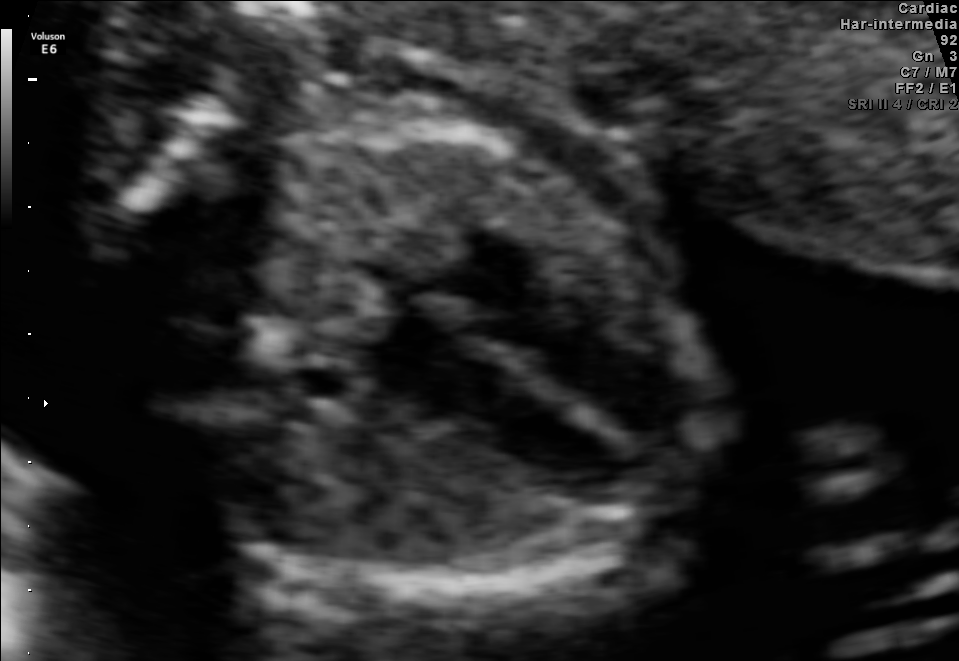
Identify the standard plane in this ultrasound image: fetal abdomen, fetal brain, fetal femur, fetal thorax, maternal cervix, or other. If it's fetal brain and one of the three standard brain planes (trans-thalamic, trans-cerebellum, trans-ventricular), name which.

Fetal thorax